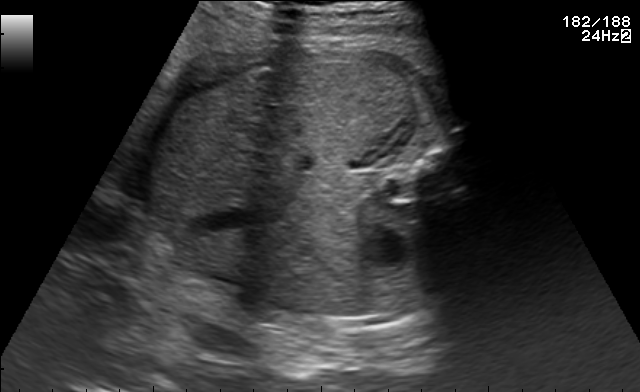
This is a 2D ultrasound frame. Does it show fetal abdomen, fetal brain, fetal femur, fetal thorax, maternal cervix, or other? If it's fetal brain and one of the three standard brain planes (trans-thalamic, trans-cerebellum, trans-ventricular), name which.

Fetal abdomen